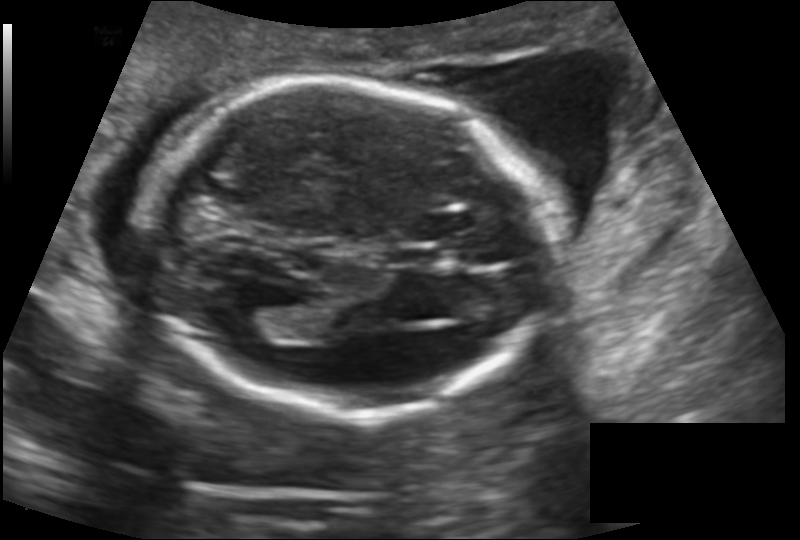
In this fetal head ultrasound, give the bounding box of the fetal head. Image width: 116.4 mm.

[141,79,549,413]